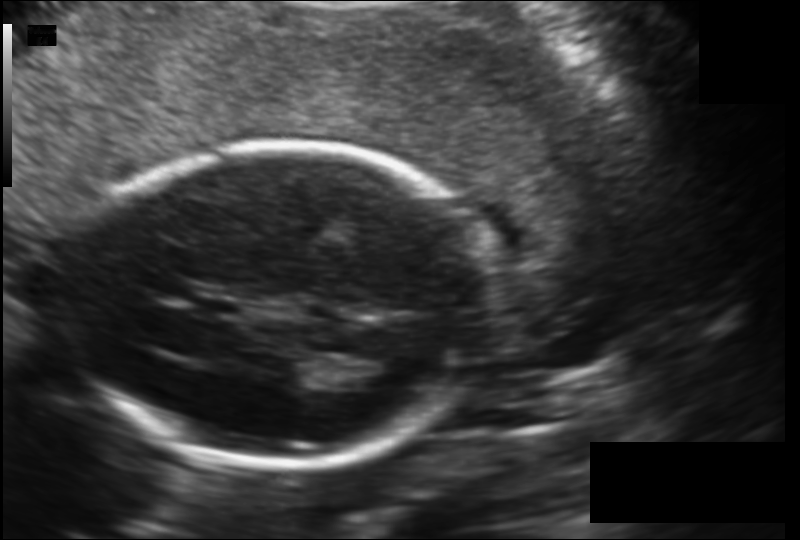
In this fetal head ultrasound, give the bounding box of the cavum septum pellucidum. Image width: 117.3 mm.

[196,295,242,319]